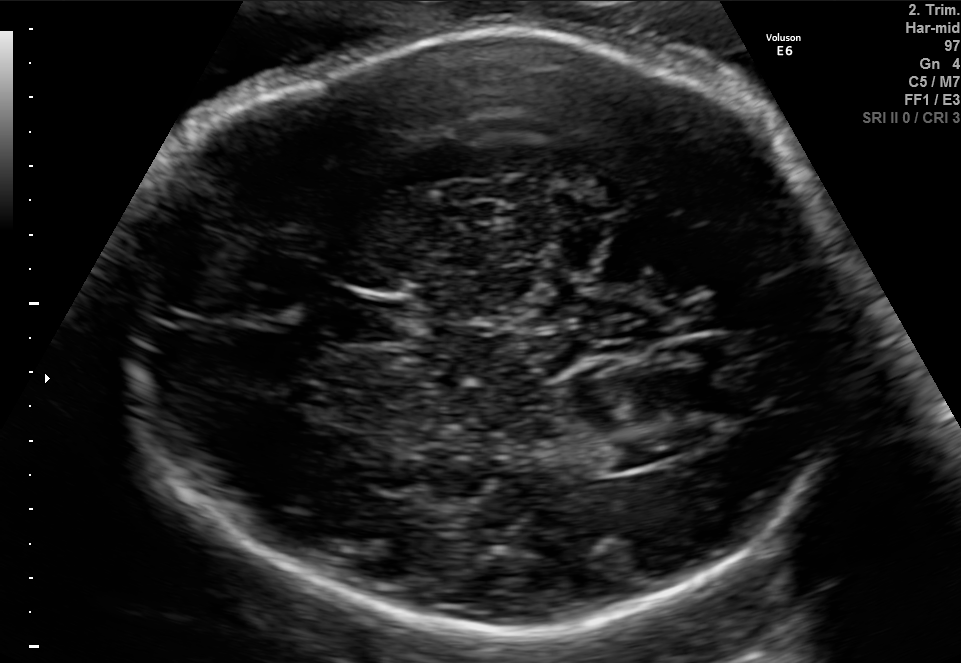
Fetal brain, trans-ventricular plane. Give [x1,y1,x2,y2] bounding boxes for each visible structure among: fetal head, CSP, LV.

Head: [109,20,862,639]
CSP: [328,293,404,341]
Lateral ventricle: [611,424,690,472]